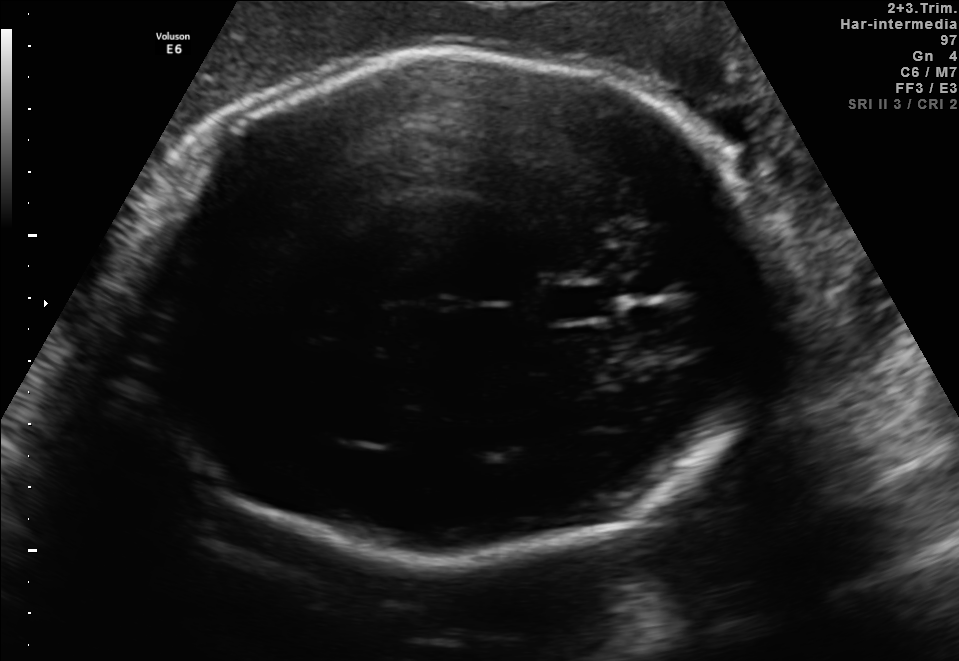
Fetal brain, trans-thalamic plane. Locate the fetal head and, if visible, the cavum septum pellucidum (CSP) and lateral ventricle (LV). Give bounding boxes as [x1,y1,x2,y2].

Head: [122,52,773,555]
CSP: [544,281,613,323]